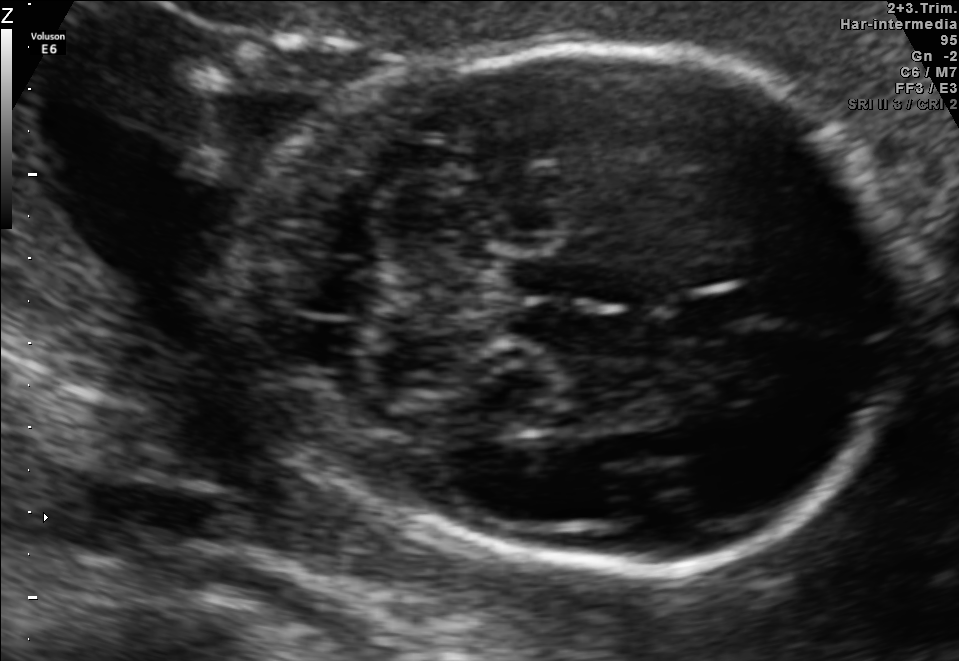
Fetal brain, trans-cerebellum plane. Locate the cavum septum pellucidum.

CSP: [667,279,763,342]